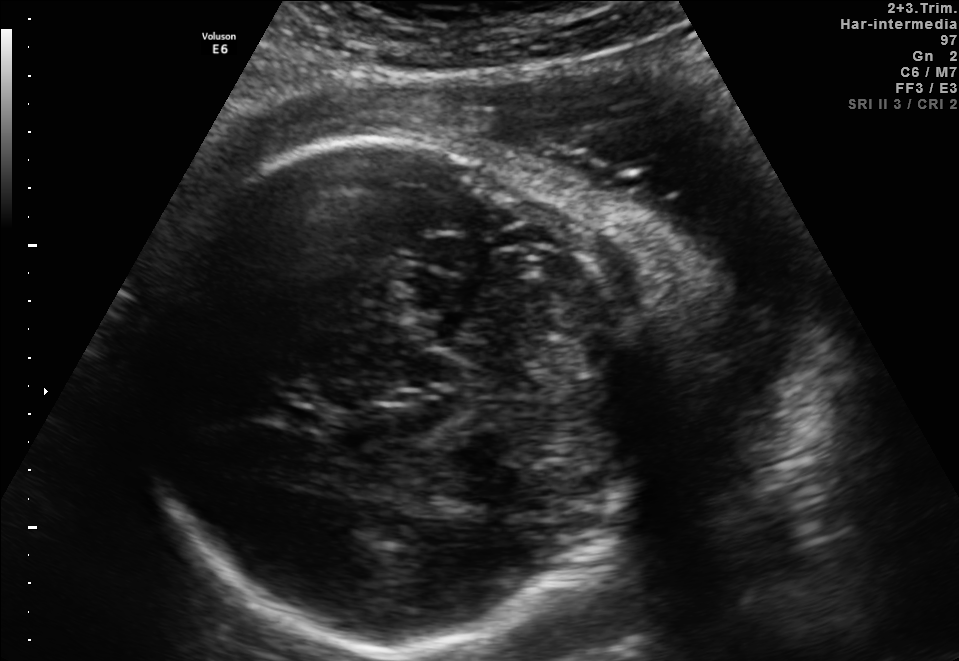
Fetal brain, trans-thalamic plane. Locate the cavum septum pellucidum.

CSP: [262,395,326,438]